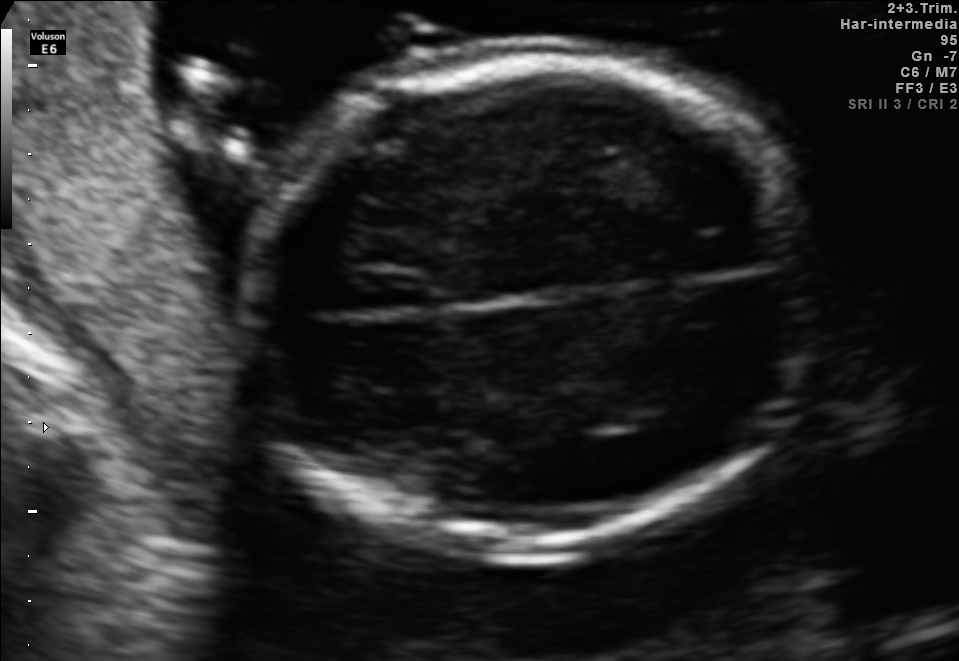
In this fetal brain, trans-thalamic plane, give bounding boxes for the head outline, cavum septum pellucidum (CSP), and lateral ventricle (LV), where visible.

Head: [260,54,813,545]